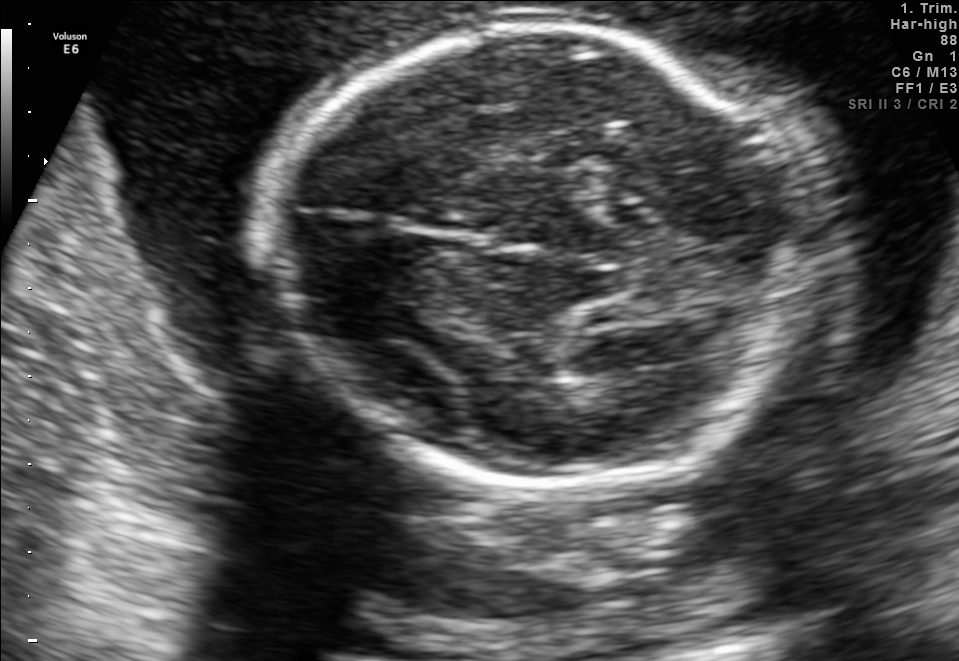
Fetal brain, trans-thalamic plane. Give [x1,y1,x2,y2] bounding boxes for each visible structure among: fetal head, CSP, LV.

Head: [260,21,813,494]